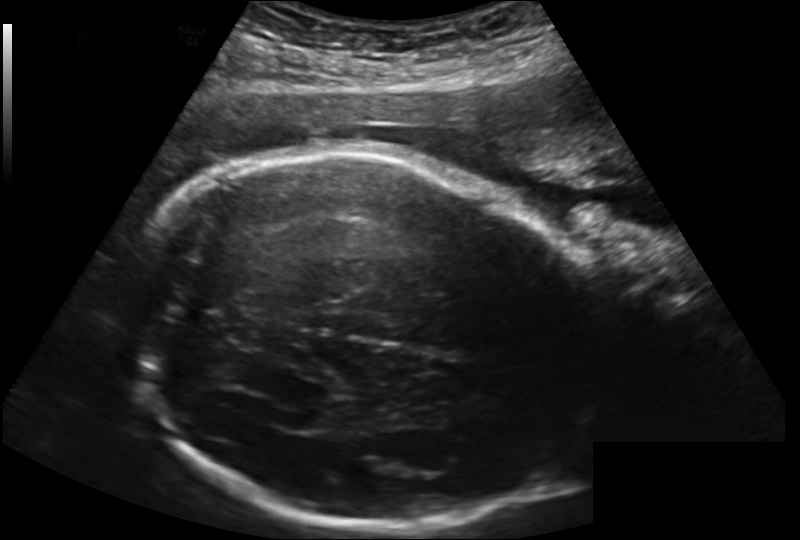
What is the fetal head circumference? Image width is 161.7 mm.

278.4 mm